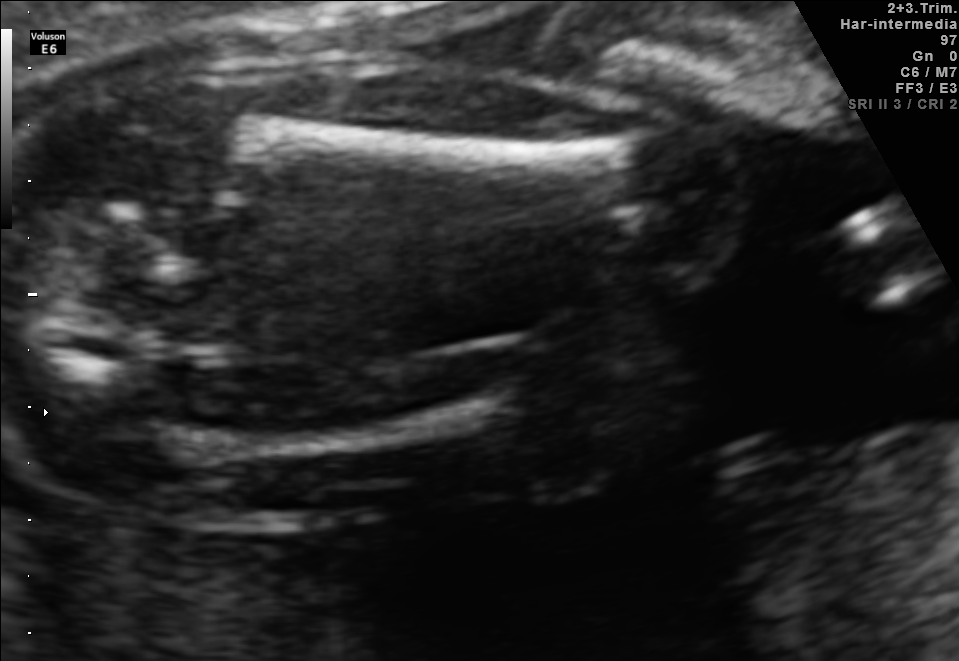
This is a 2D ultrasound frame. Does it show fetal abdomen, fetal brain, fetal femur, fetal thorax, maternal cervix, or other? If it's fetal brain and one of the three standard brain planes (trans-thalamic, trans-cerebellum, trans-ventricular), name which.

Fetal femur